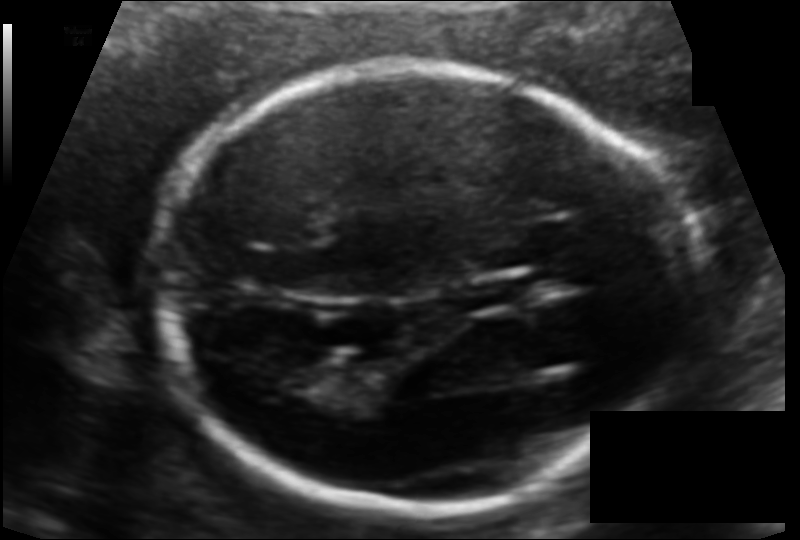
In this fetal head ultrasound, give the bounding box of the fetal head. Image width: 85.9 mm.

[159,60,686,508]